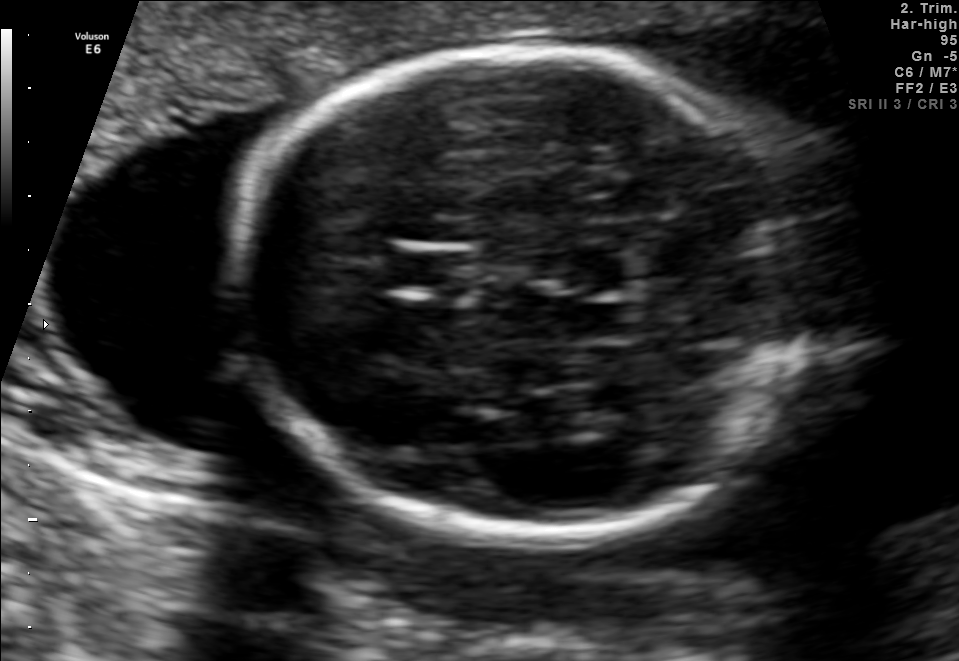
In this fetal brain, trans-thalamic plane, give bounding boxes for the head outline, cavum septum pellucidum (CSP), and lateral ventricle (LV), where visible.

Head: [228,50,813,541]
CSP: [384,244,477,301]